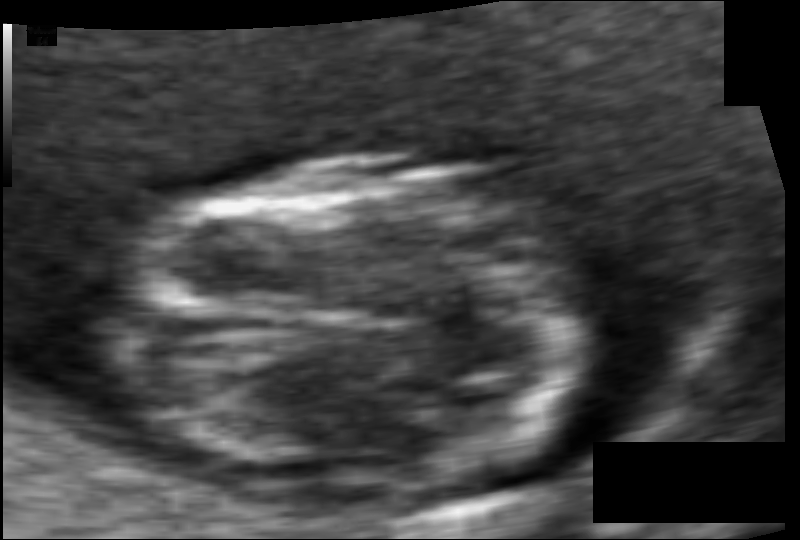
Estimate the fetal head circumference from this 2D ultrasound. Image width: 39.5 mm.

Head circumference: 65.8 mm.